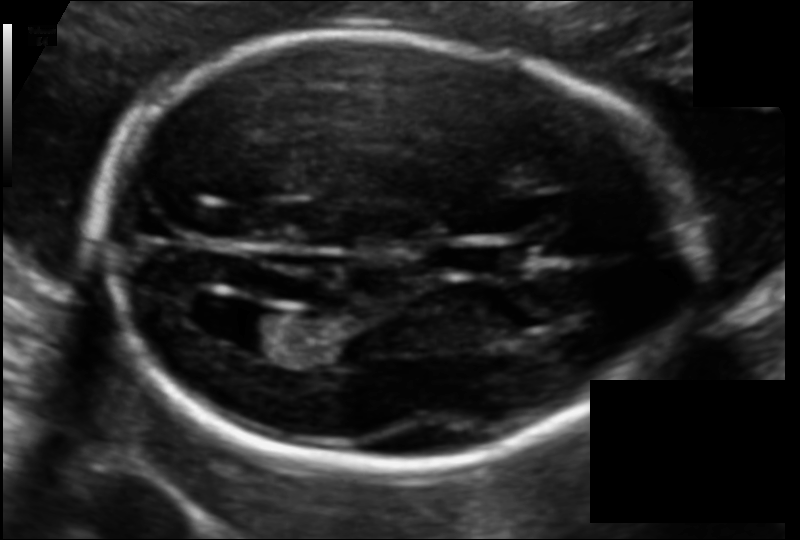
Fetal head ultrasound. Image width: 86.6 mm. Give [x1,y1,x2,y2] bounding boxes for each visible structure among: fetal head, CSP, LV.

Head: [98,33,691,471]
CSP: [442,244,523,275]
Lateral ventricle: [219,304,301,364]